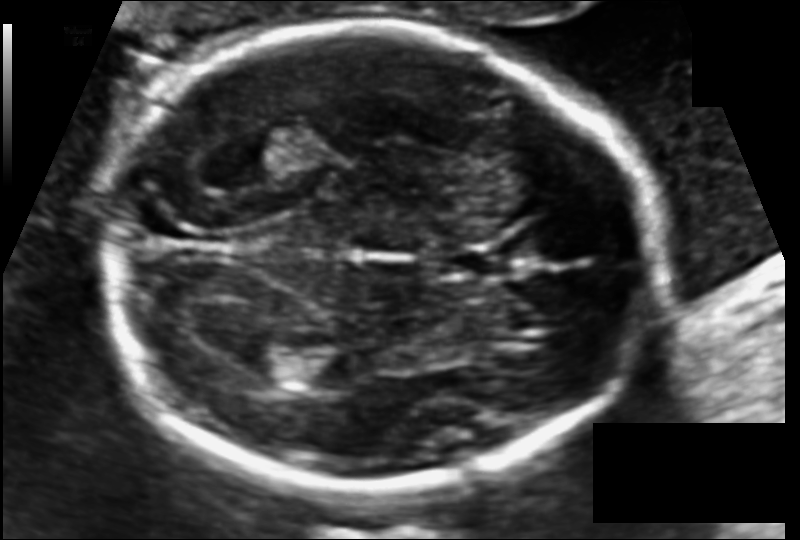
Fetal head ultrasound. Image width: 87.7 mm. Locate the lateral ventricle.

Lateral ventricle: [242,348,309,386]